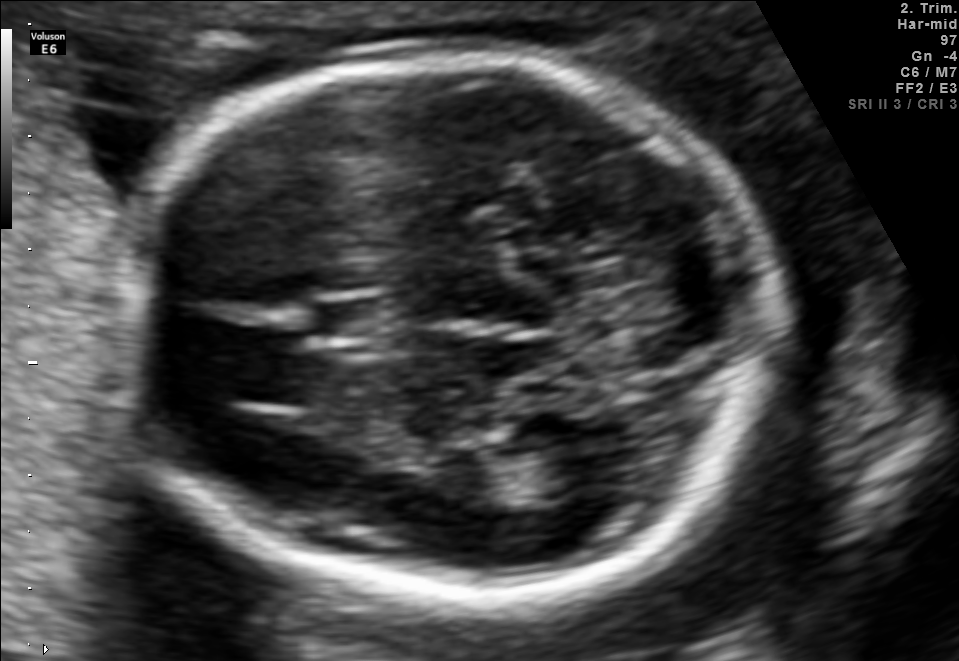
Fetal brain, trans-thalamic plane. Give [x1,y1,x2,y2] bounding boxes for each visible structure among: fetal head, CSP, LV.

Head: [110,53,779,586]
CSP: [311,297,400,341]
Lateral ventricle: [480,433,609,511]